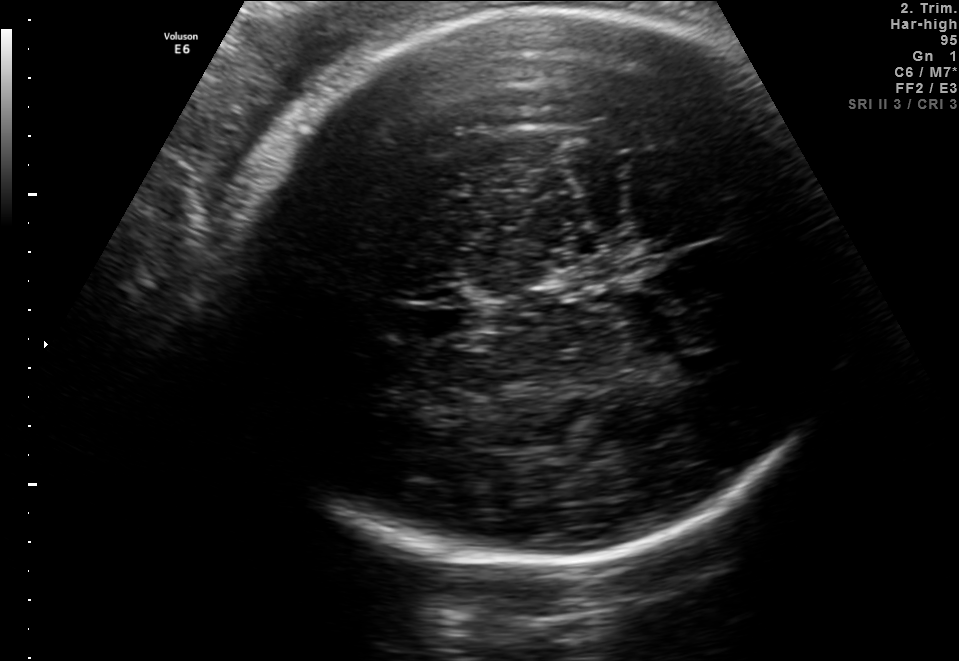
Fetal brain, trans-thalamic plane. Locate the fetal head.

Head: [234,6,845,563]